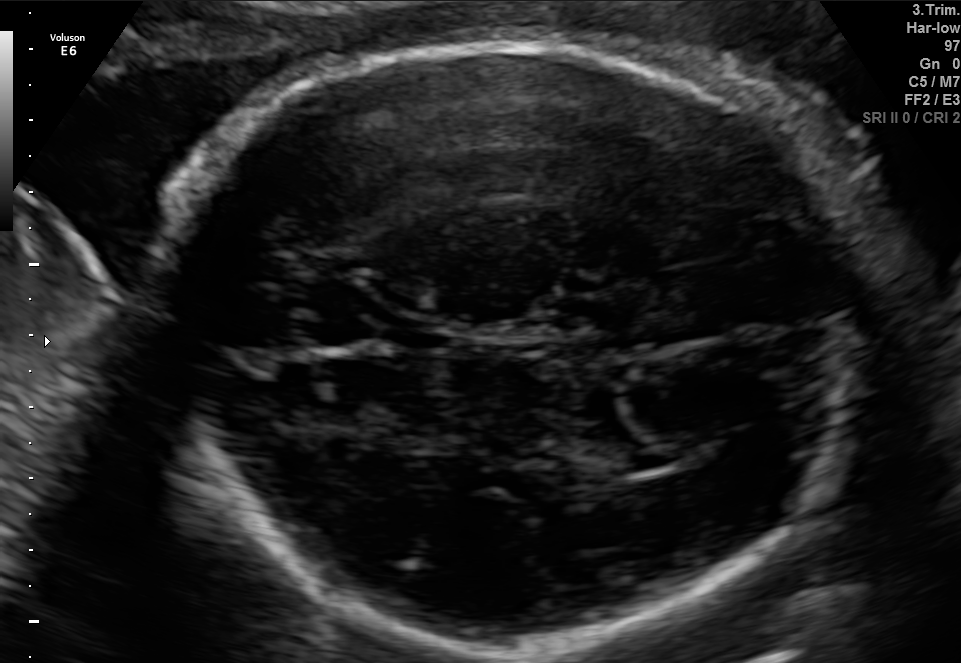
In this fetal brain, trans-ventricular plane, give the bounding box of the fetal head.

[138,34,875,655]